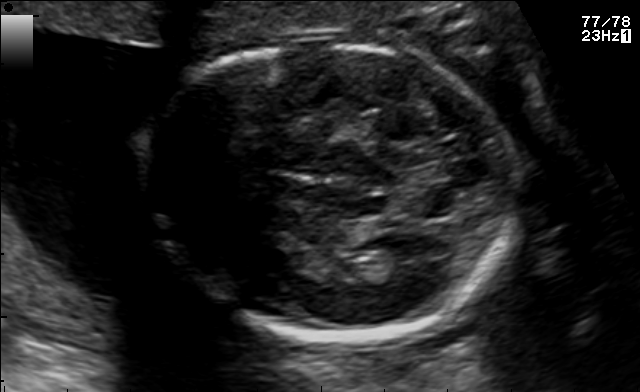
Which standard ultrasound plane is shown: fetal abdomen, fetal brain, fetal femur, fetal thorax, maternal cervix, or other? If it's fetal brain and one of the three standard brain planes (trans-thalamic, trans-cerebellum, trans-ventricular), name which.

Fetal brain (trans-thalamic plane)